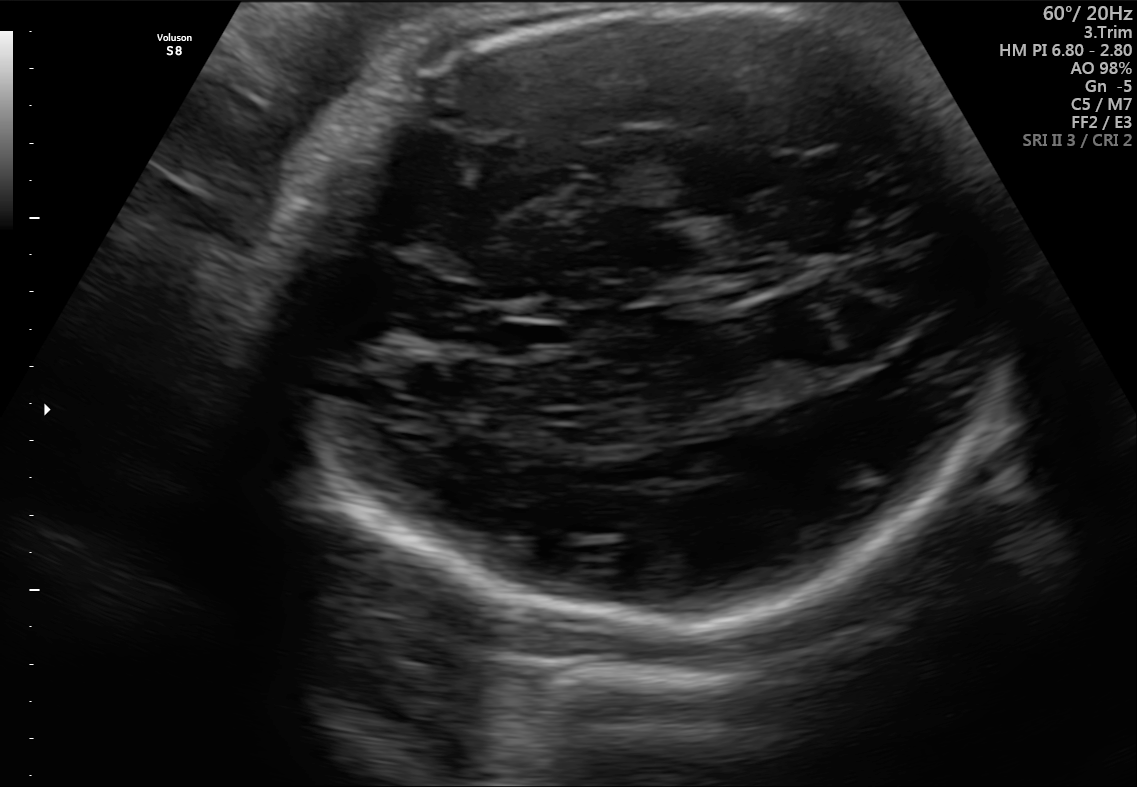
Which standard ultrasound plane is shown: fetal abdomen, fetal brain, fetal femur, fetal thorax, maternal cervix, or other? If it's fetal brain and one of the three standard brain planes (trans-thalamic, trans-cerebellum, trans-ventricular), name which.

Fetal brain (trans-thalamic plane)